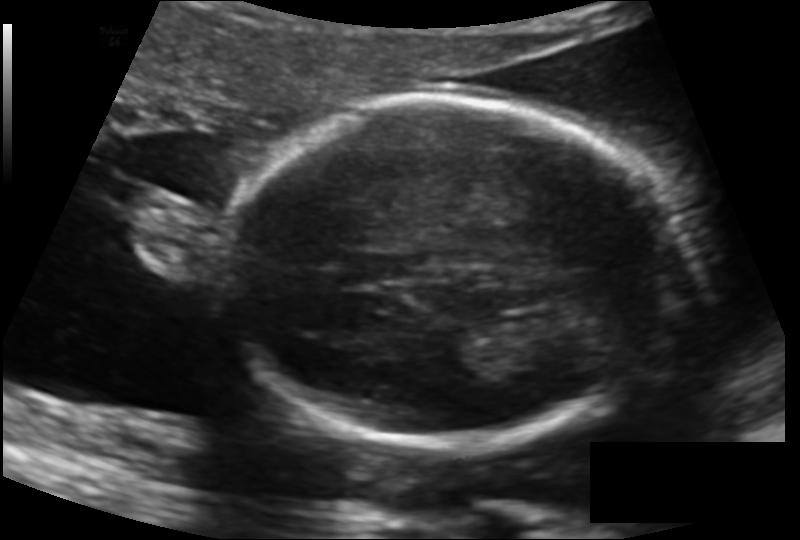
What is the fetal head circumference? Image width is 111.0 mm.

177.7 mm